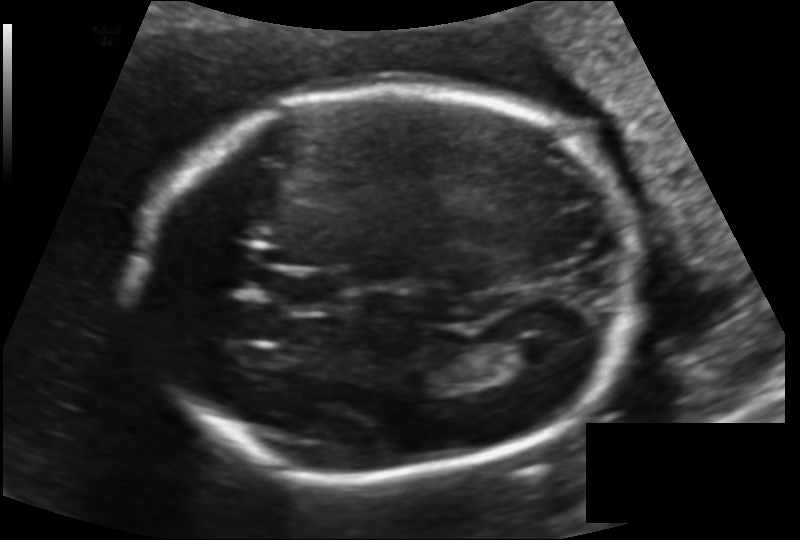
In this fetal head ultrasound, give the bounding box of the cavum septum pellucidum. Image width: 115.0 mm.

[270,270,347,313]